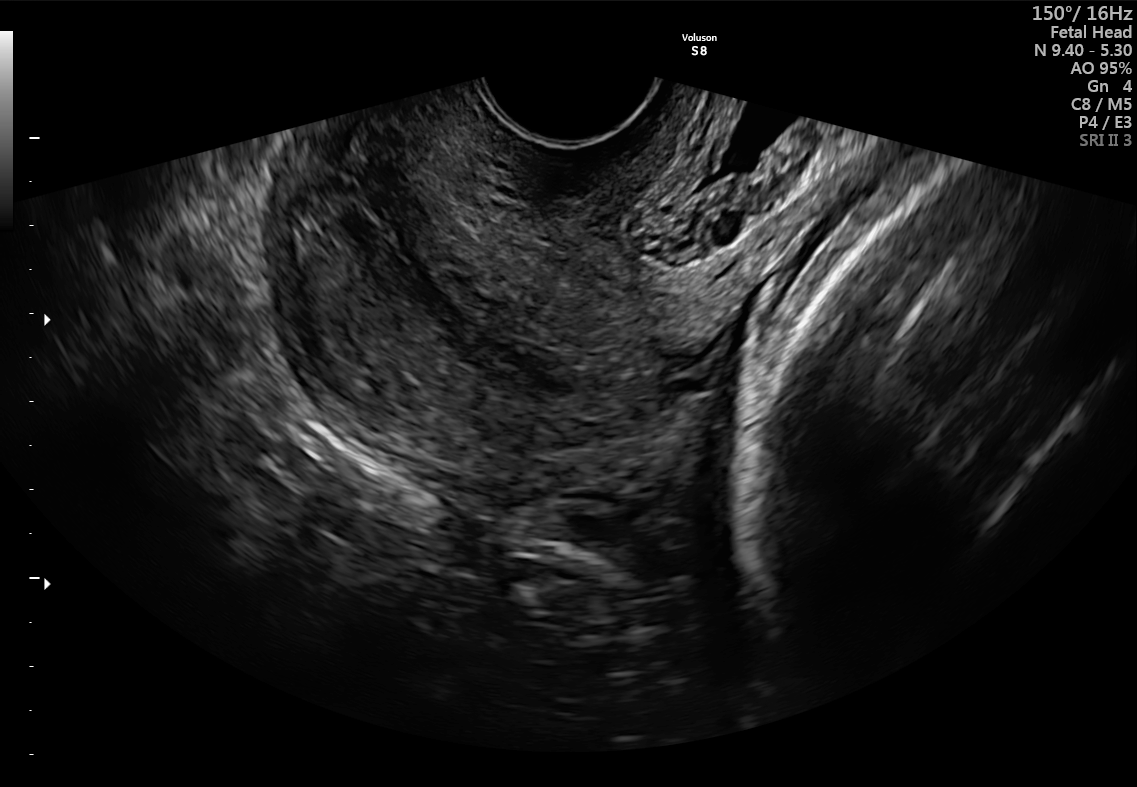
Classify this ultrasound image as one of these — fetal abdomen, fetal brain, fetal femur, fetal thorax, maternal cervix, or other. If it's fetal brain and one of the three standard brain planes (trans-thalamic, trans-cerebellum, trans-ventricular), name which.

Maternal cervix